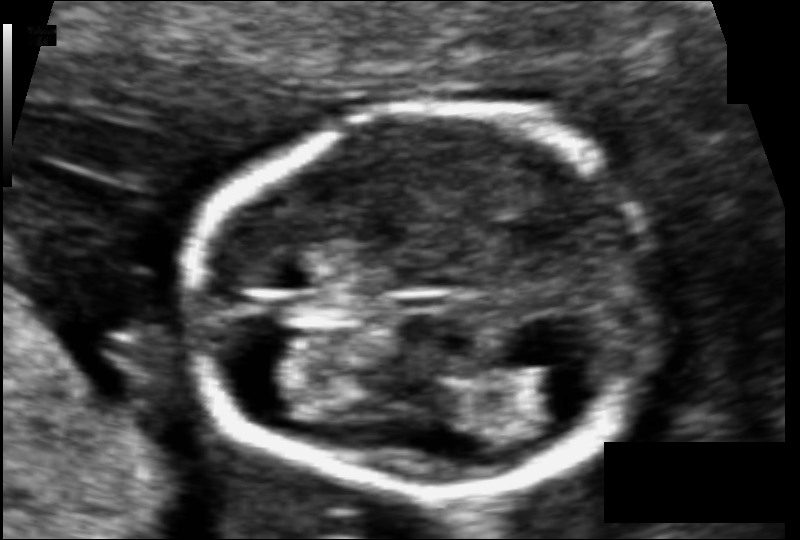
Fetal head ultrasound. Image width: 52.4 mm. Give [x1,y1,x2,y2] bounding boxes for each visible structure among: fetal head, CSP, LV.

Head: [189,109,657,493]